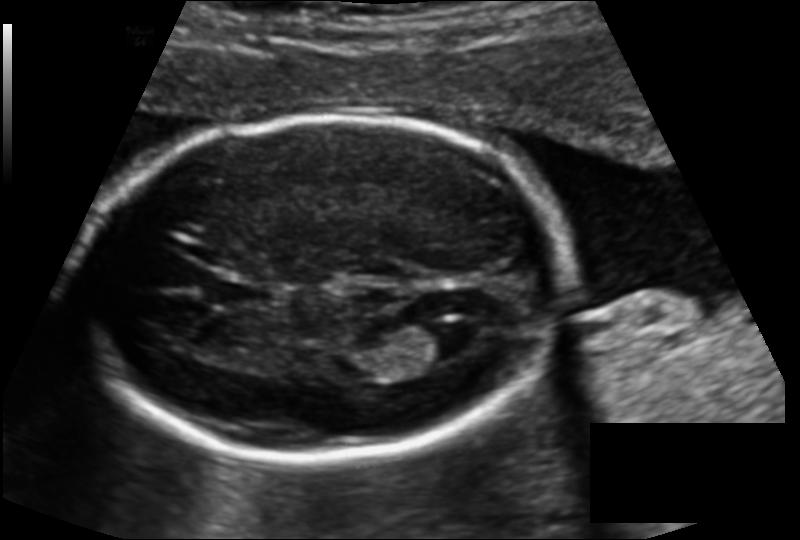
Fetal head ultrasound. Image width: 109.1 mm. Locate the fetal head.

Head: [74,114,562,462]